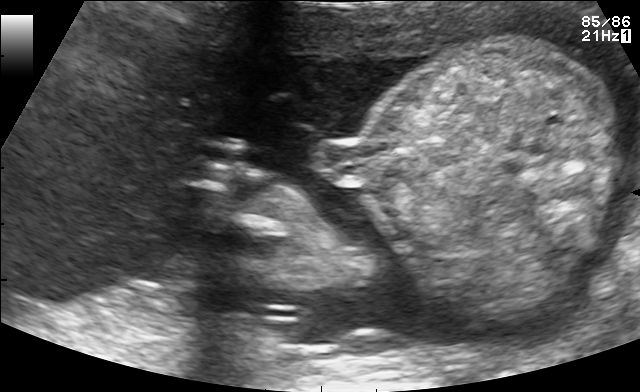
Classify this ultrasound image as one of these — fetal abdomen, fetal brain, fetal femur, fetal thorax, maternal cervix, or other. If it's fetal brain and one of the three standard brain planes (trans-thalamic, trans-cerebellum, trans-ventricular), name which.

Other